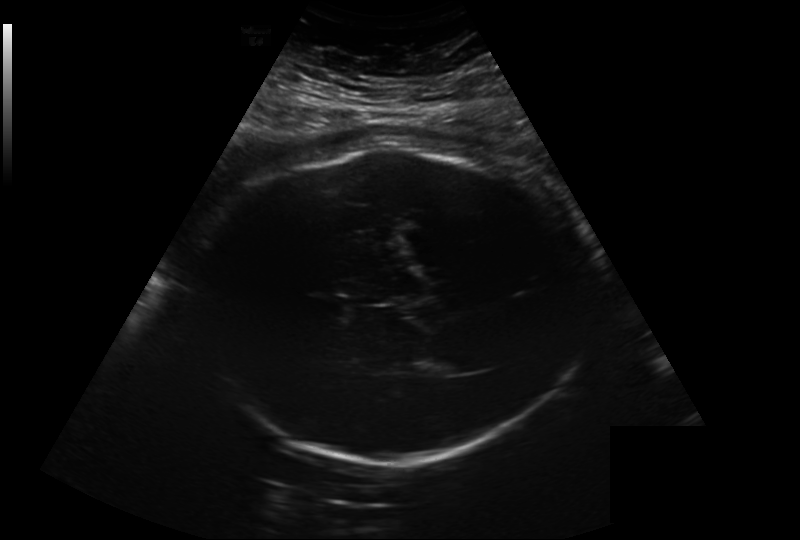
In this fetal head ultrasound, give the bounding box of the lateral ventricle. Image width: 225.2 mm.

[428,352,470,376]